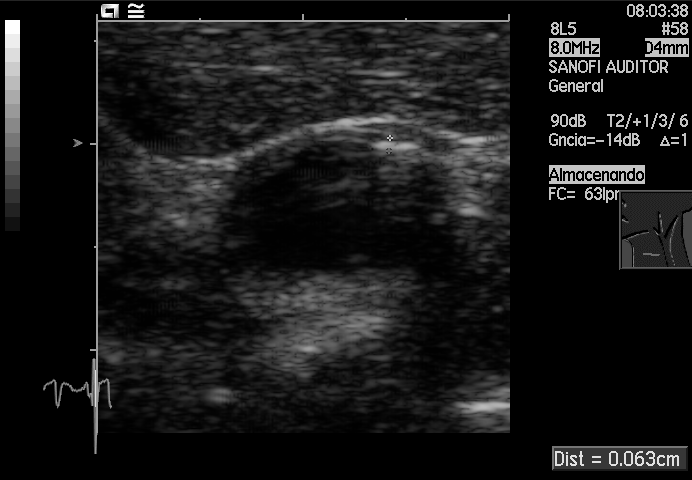
Identify the standard plane in this ultrasound image: fetal abdomen, fetal brain, fetal femur, fetal thorax, maternal cervix, or other. If it's fetal brain and one of the three standard brain planes (trans-thalamic, trans-cerebellum, trans-ventricular), name which.

Other